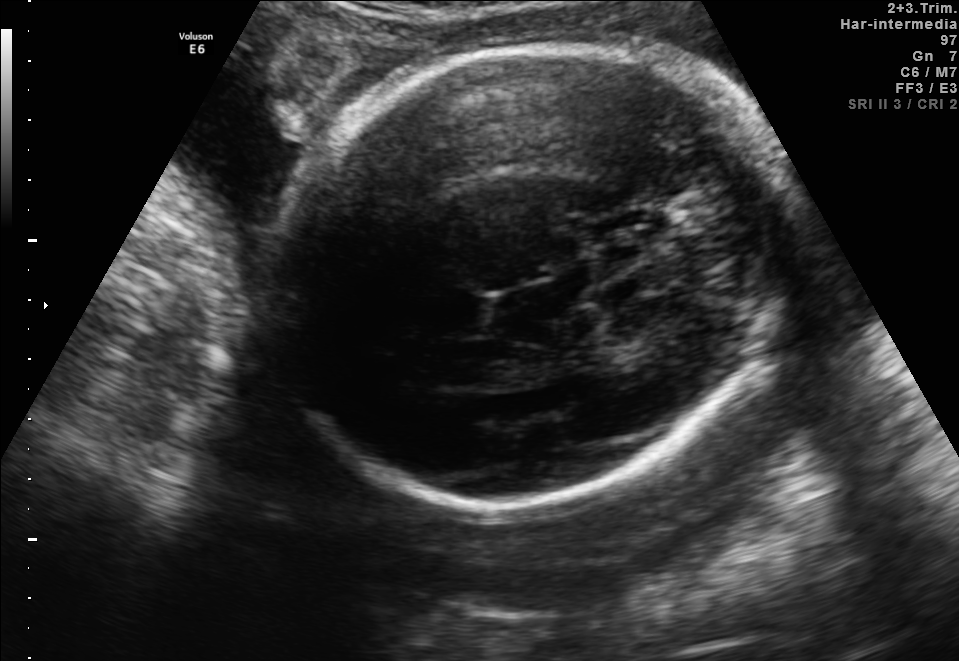
Fetal brain, trans-thalamic plane. Locate the fetal head.

Head: [266,43,787,510]